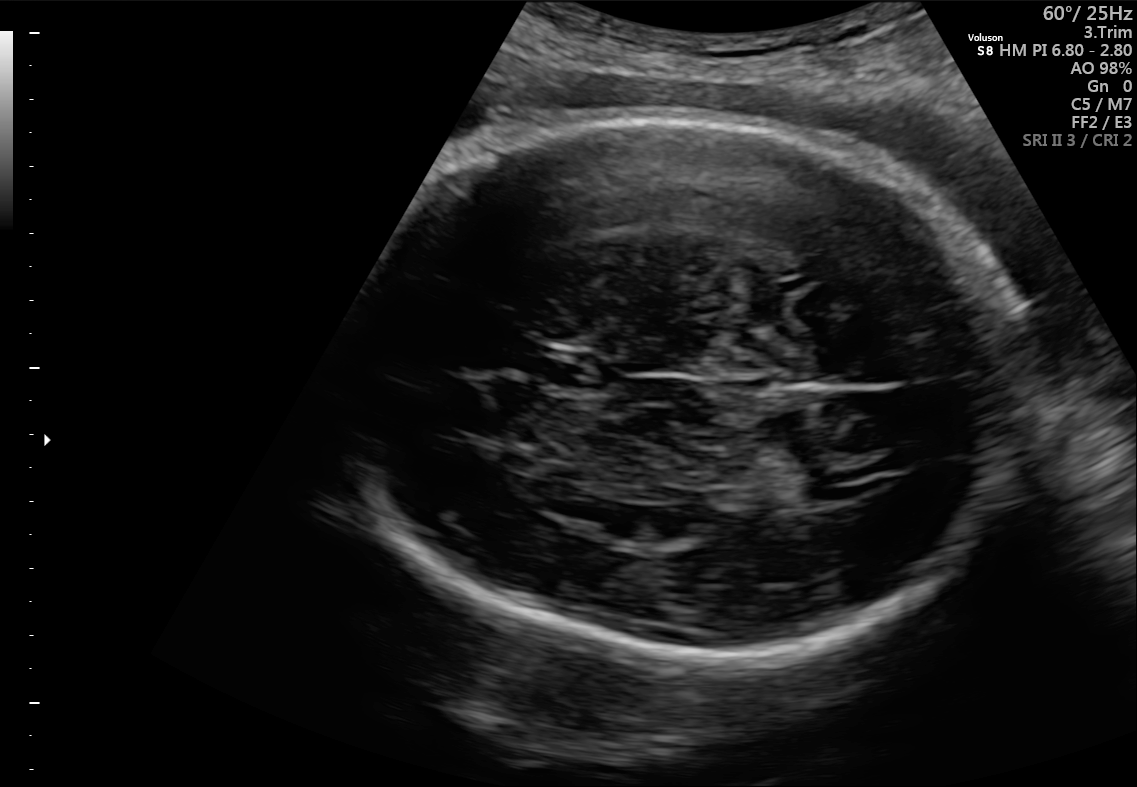
Fetal brain, trans-thalamic plane. Give [x1,y1,x2,y2] bounding boxes for each visible structure among: fetal head, CSP, LV.

Head: [340,117,1029,663]
CSP: [544,348,612,393]